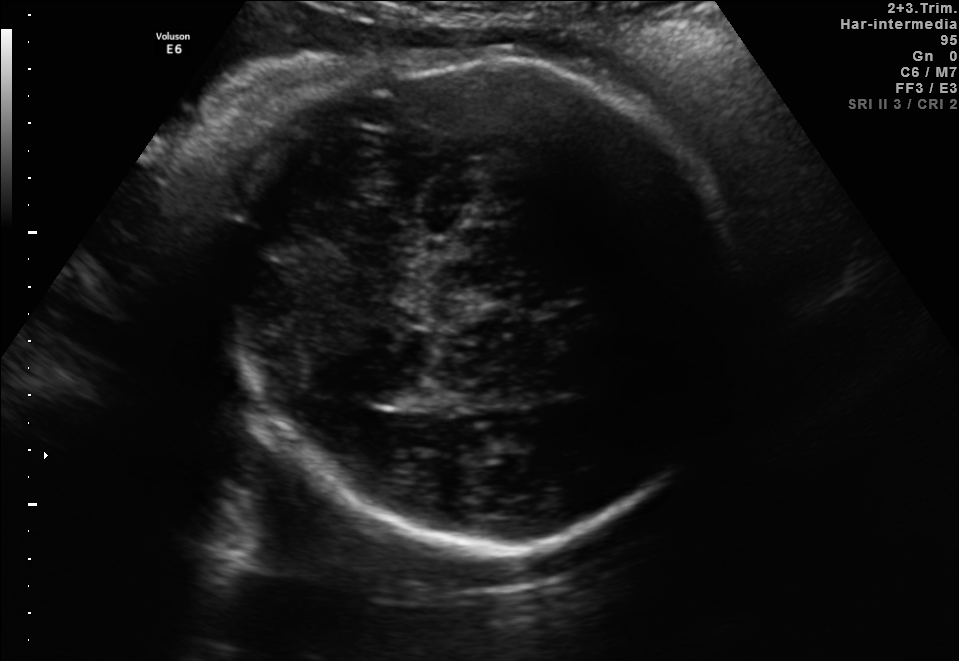
Fetal brain, trans-thalamic plane. Locate the fetal head.

Head: [218,56,735,549]